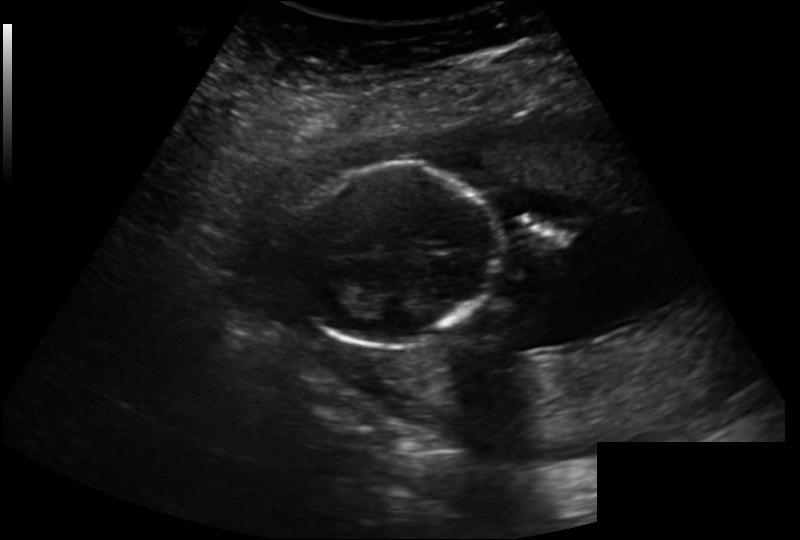
Fetal head ultrasound. Image width: 161.6 mm. Locate the fetal head.

Head: [294,162,496,349]